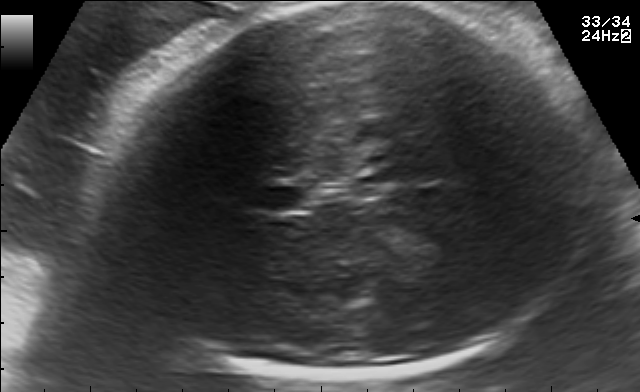
Fetal brain, trans-thalamic plane. Locate the cavum septum pellucidum.

CSP: [256,187,303,211]